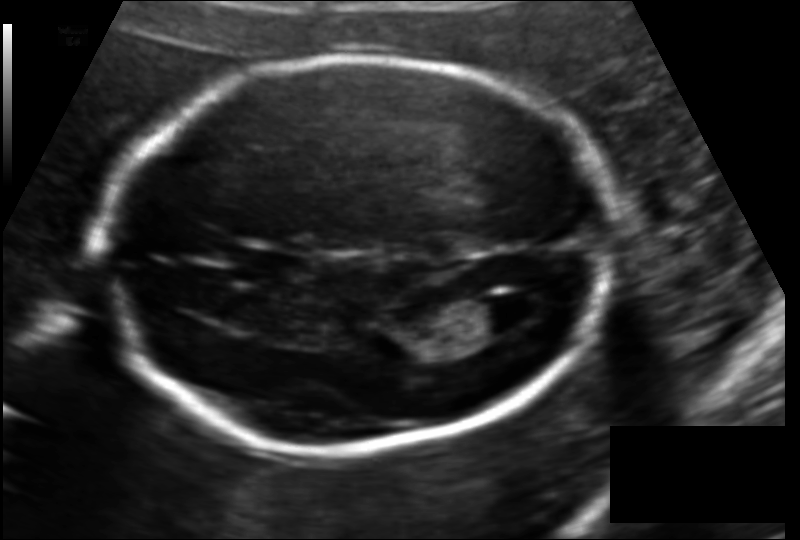
Fetal head ultrasound. Image width: 101.5 mm. Give [x1,y1,x2,y2] bounding boxes for each visible structure among: fetal head, CSP, LV.

Head: [103,59,609,450]
CSP: [228,245,308,284]
Lateral ventricle: [459,292,520,344]